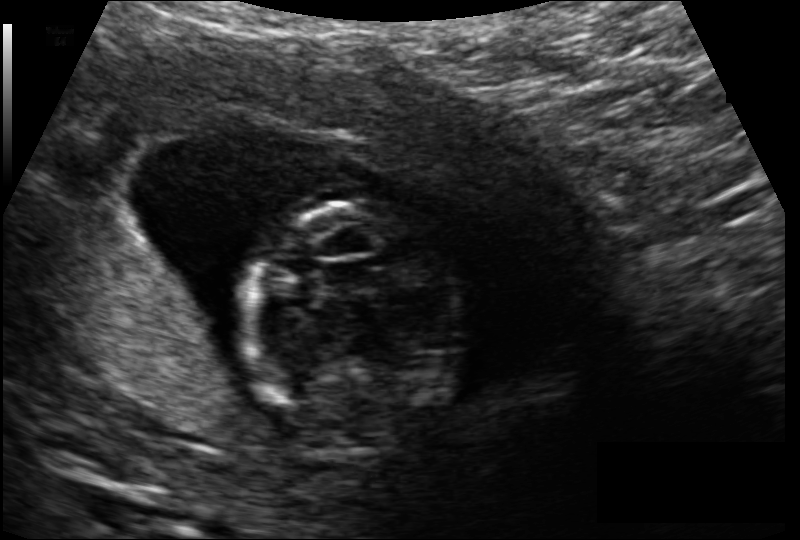
Fetal head ultrasound. Image width: 94.0 mm. Locate the fetal head and, if visible, the cavum septum pellucidum (CSP) and lateral ventricle (LV). Give bounding boxes as [x1,y1,x2,y2].

Head: [241,199,467,455]